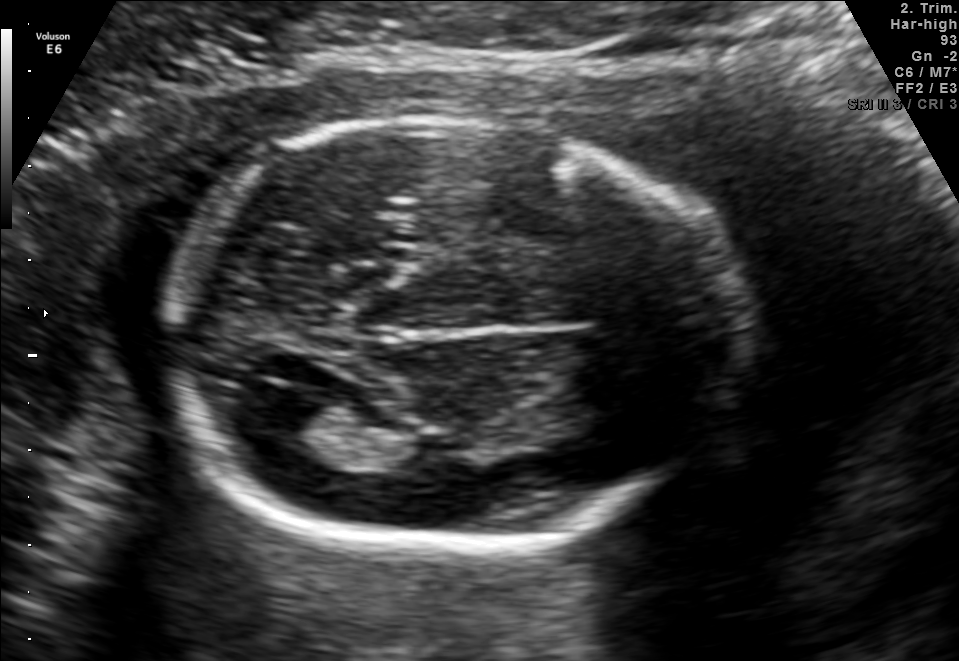
In this fetal brain, trans-ventricular plane, give the bounding box of the fetal head.

[147,106,746,567]